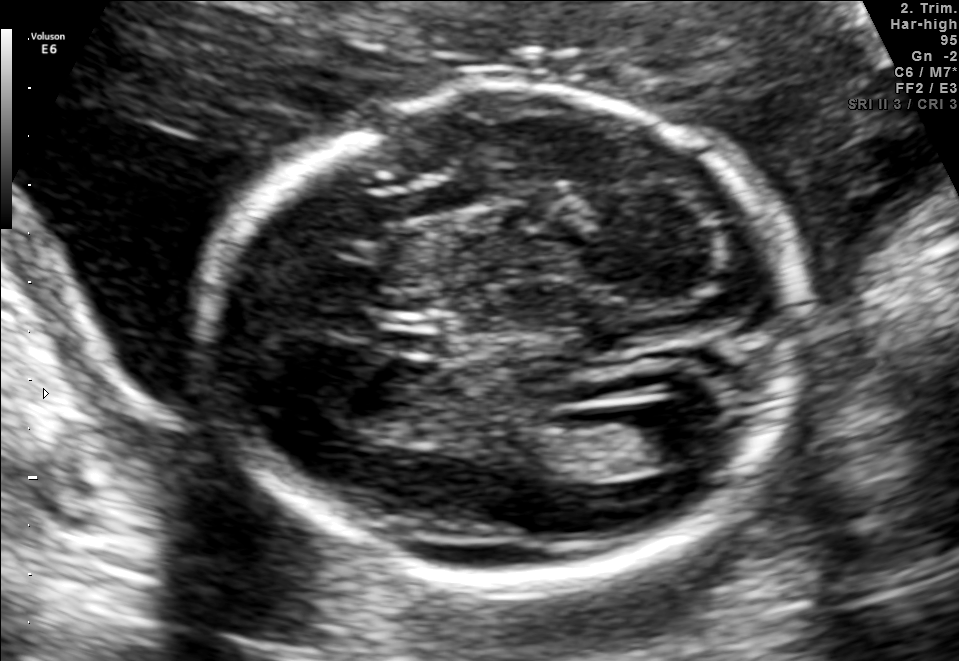
Fetal brain, trans-ventricular plane. Give [x1,y1,x2,y2] bounding boxes for each visible structure among: fetal head, CSP, LV.

Head: [187,75,824,600]
CSP: [362,303,459,359]
Lateral ventricle: [611,401,715,475]